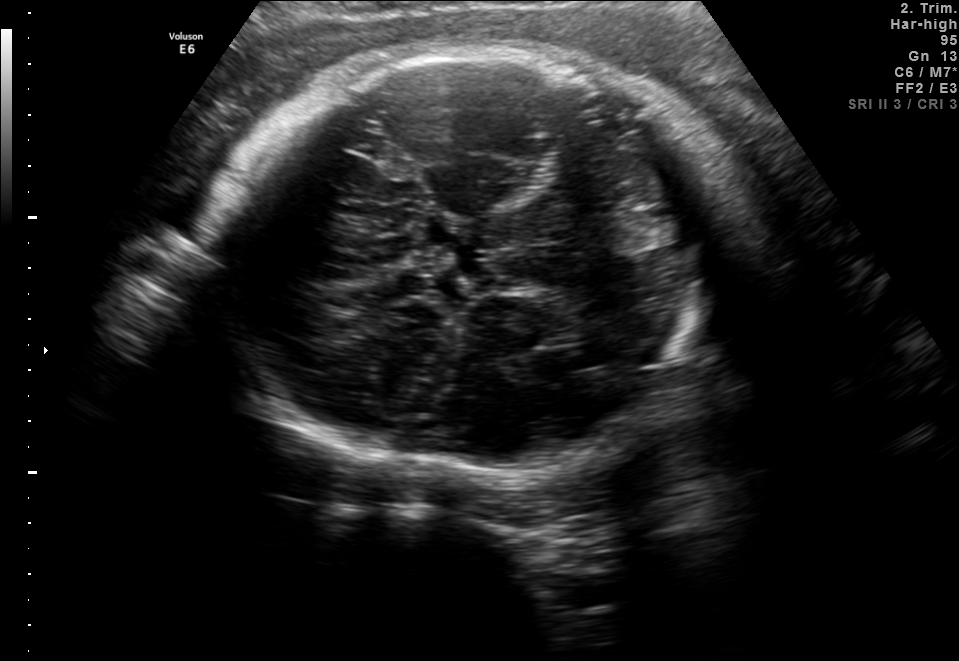
Fetal brain, trans-thalamic plane. Locate the fetal head.

Head: [204,49,747,472]